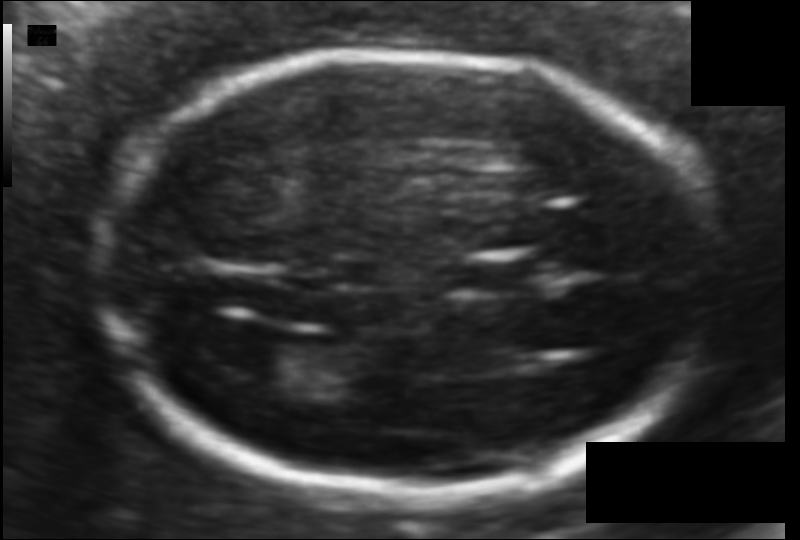
Measure the fetal head circumference shown in this ultrasound image. Image width: 75.4 mm.

Head circumference: 165.0 mm.